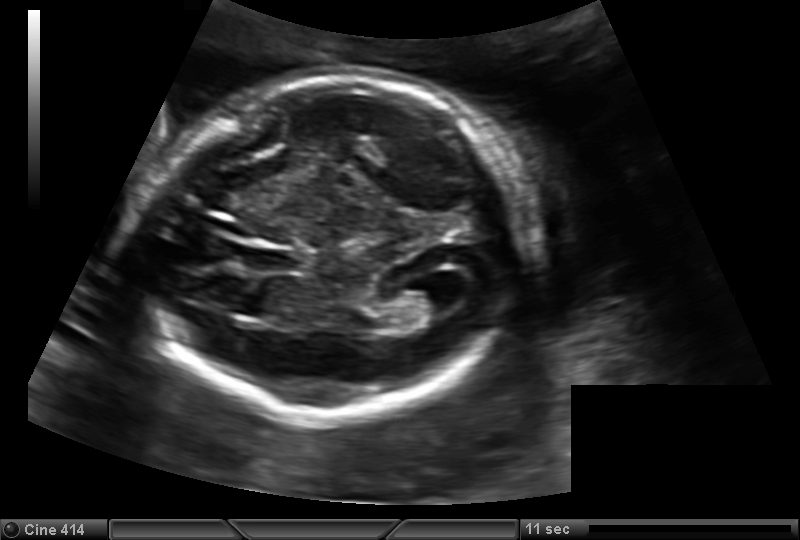
Fetal head ultrasound. Image width: 120.0 mm. Where is the cavum septum pellucidum?

CSP bounding box: [243,245,295,273]